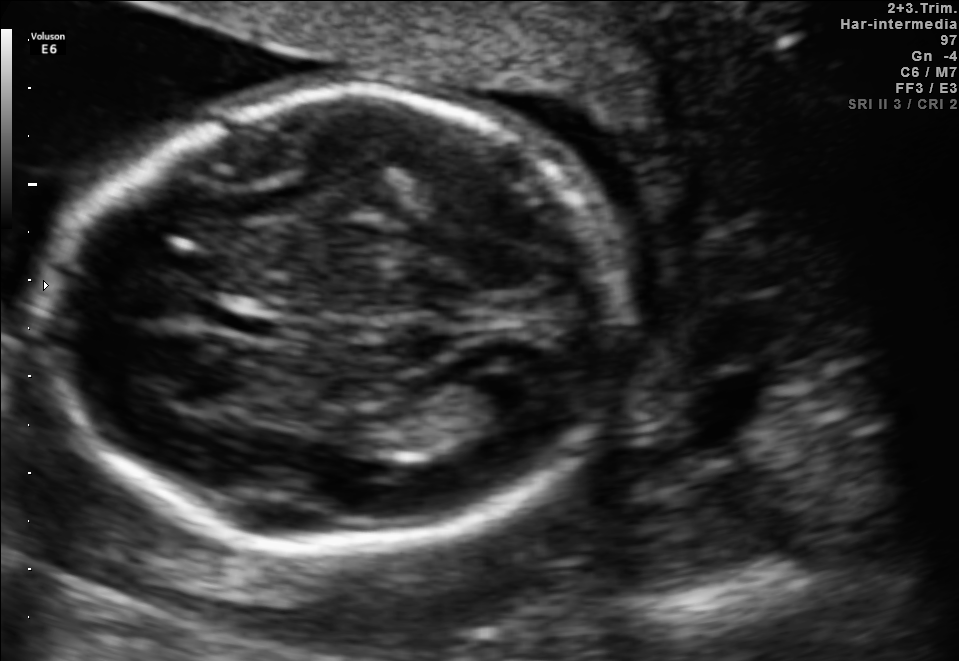
Fetal brain, trans-ventricular plane. Where is the cavum septum pellucidum?

CSP bounding box: [213,307,280,341]